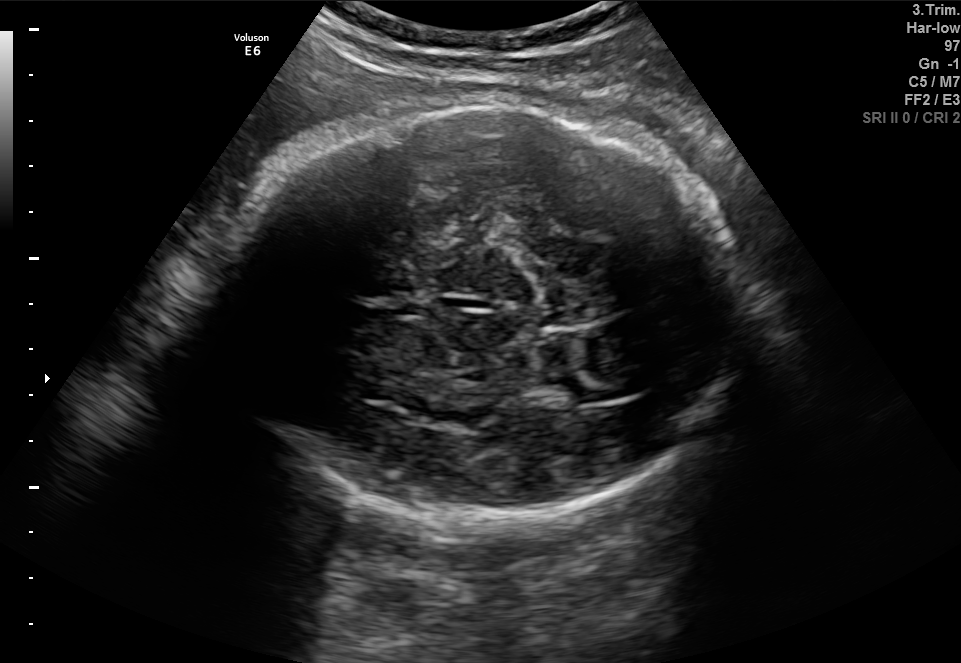
In this fetal brain, trans-thalamic plane, give the bounding box of the fetal head.

[213,94,744,531]